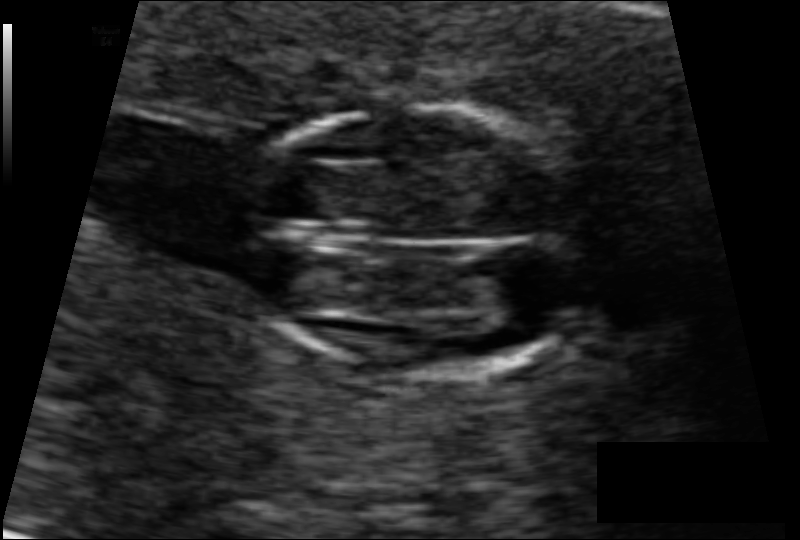
Fetal head ultrasound. Image width: 60.3 mm. Locate the fetal head and, if visible, the cavum septum pellucidum (CSP) and lateral ventricle (LV). Give bounding boxes as [x1,y1,x2,y2].

Head: [239,108,582,375]